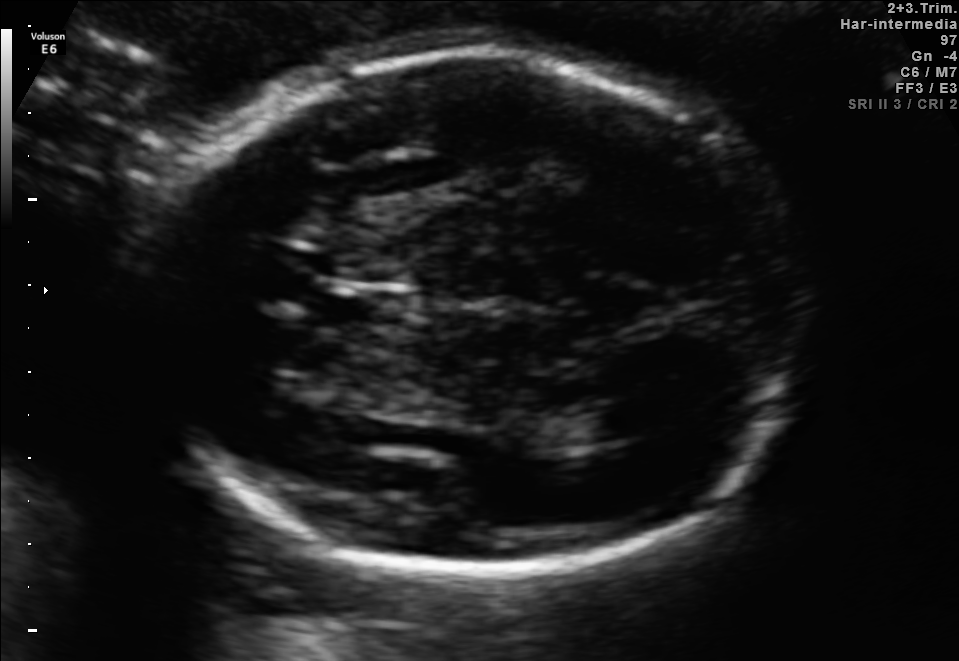
Which standard ultrasound plane is shown: fetal abdomen, fetal brain, fetal femur, fetal thorax, maternal cervix, or other? If it's fetal brain and one of the three standard brain planes (trans-thalamic, trans-cerebellum, trans-ventricular), name which.

Fetal brain (trans-thalamic plane)